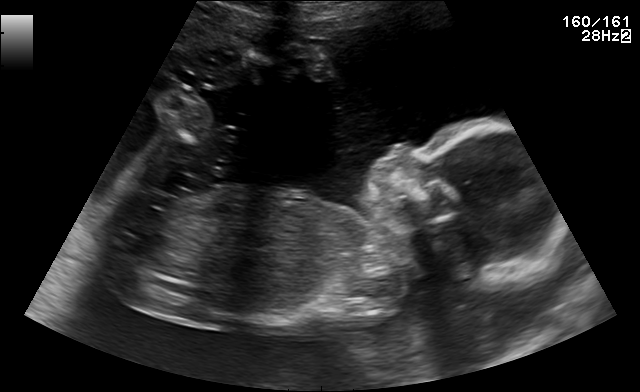
Classify this ultrasound image as one of these — fetal abdomen, fetal brain, fetal femur, fetal thorax, maternal cervix, or other. If it's fetal brain and one of the three standard brain planes (trans-thalamic, trans-cerebellum, trans-ventricular), name which.

Other